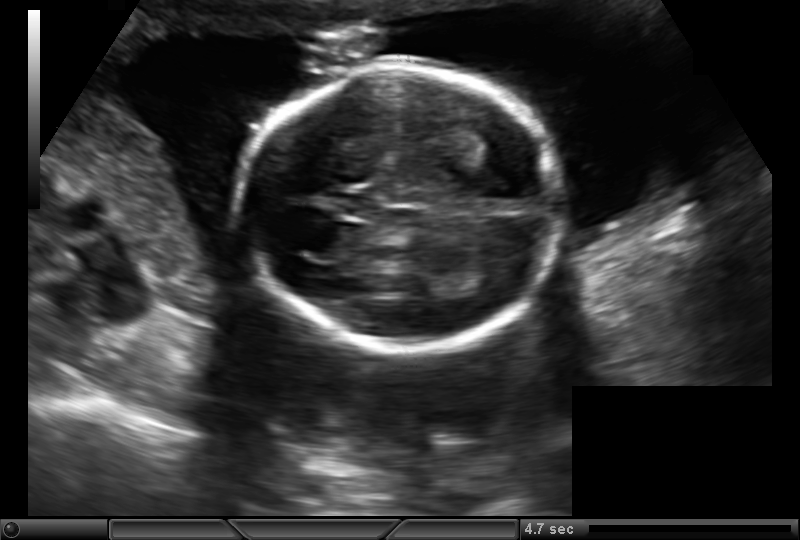
What is the fetal head circumference? Image width is 129.0 mm.

160.4 mm